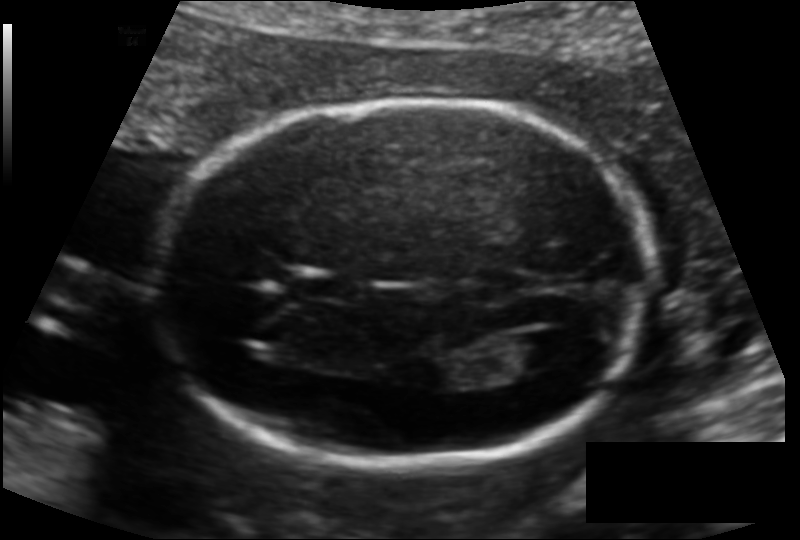
Fetal head ultrasound. Image width: 102.6 mm. Give [x1,y1,x2,y2] bounding boxes for each visible structure among: fetal head, CSP, LV.

Head: [155,99,650,466]
CSP: [296,271,360,301]
Lateral ventricle: [500,326,576,374]